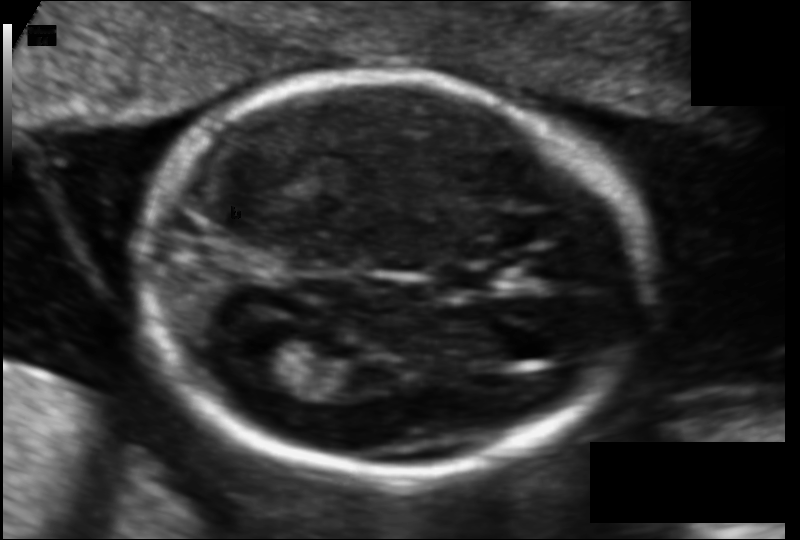
Measure the fetal head circumference shown in this ultrasound image. Image width: 83.2 mm.

Head circumference: 150.5 mm.